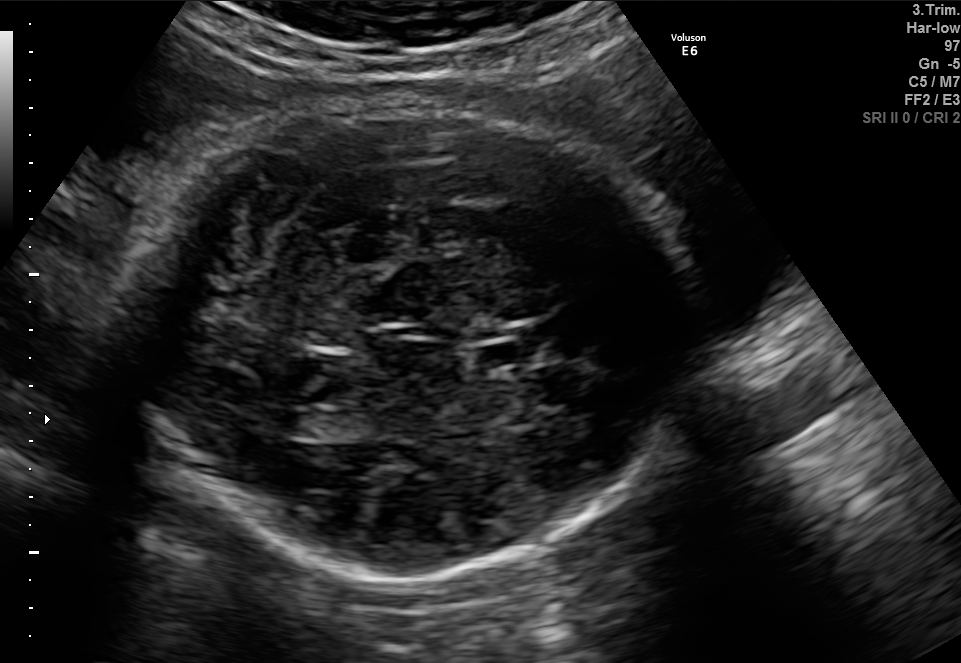
In this fetal brain, trans-ventricular plane, give bounding boxes for the head outline, cavum septum pellucidum (CSP), and lateral ventricle (LV), where visible.

Head: [127,101,701,582]
CSP: [469,339,526,374]
Lateral ventricle: [262,409,310,436]